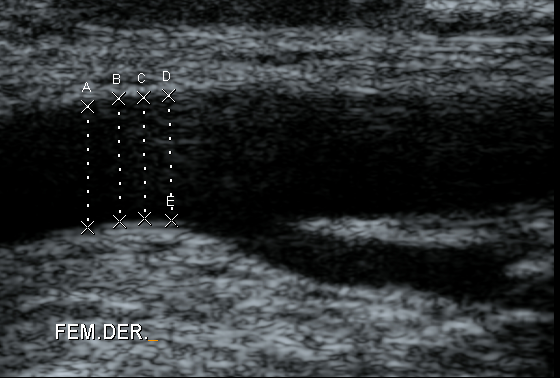
Which standard ultrasound plane is shown: fetal abdomen, fetal brain, fetal femur, fetal thorax, maternal cervix, or other? If it's fetal brain and one of the three standard brain planes (trans-thalamic, trans-cerebellum, trans-ventricular), name which.

Other